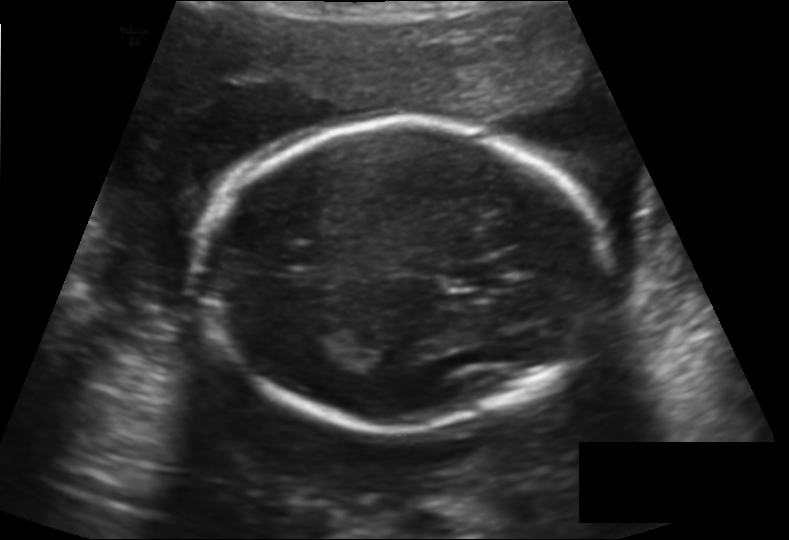
Fetal head ultrasound. Image width: 124.3 mm. Where is the fetal head?

Head bounding box: [207,119,601,431]